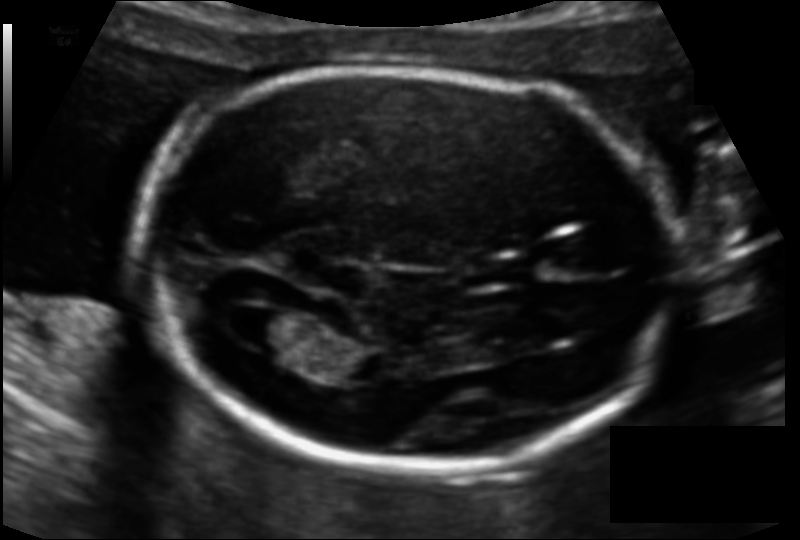
Estimate the fetal head circumference from this 2D ultrasound. Image width: 89.1 mm.

Head circumference: 168.7 mm.